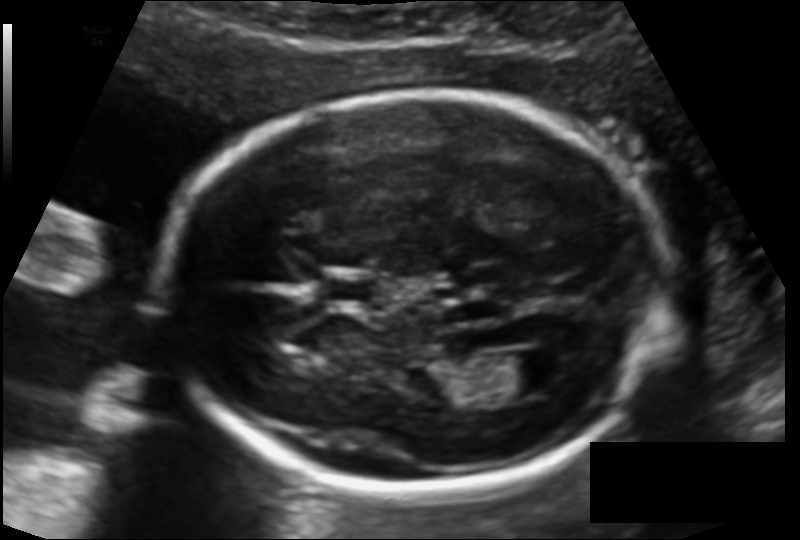
Fetal head ultrasound. Image width: 101.2 mm. Where is the cavum septum pellucidum?

CSP bounding box: [321,273,374,306]